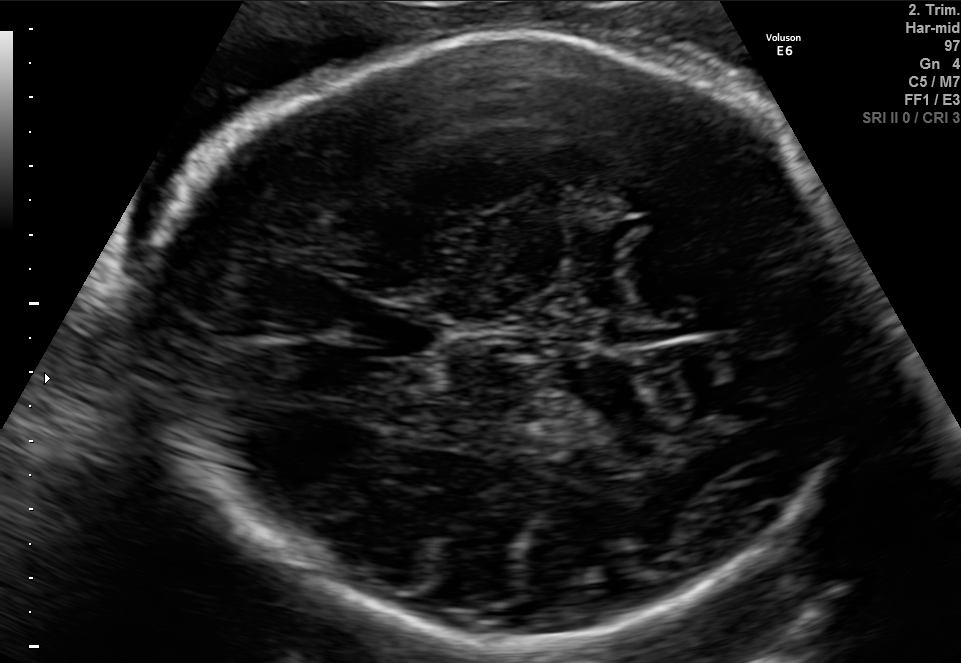
Fetal brain, trans-thalamic plane. Locate the fetal head and, if visible, the cavum septum pellucidum (CSP) and lateral ventricle (LV). Give bounding boxes as [x1,y1,x2,y2].

Head: [148,31,861,648]
CSP: [361,304,444,363]